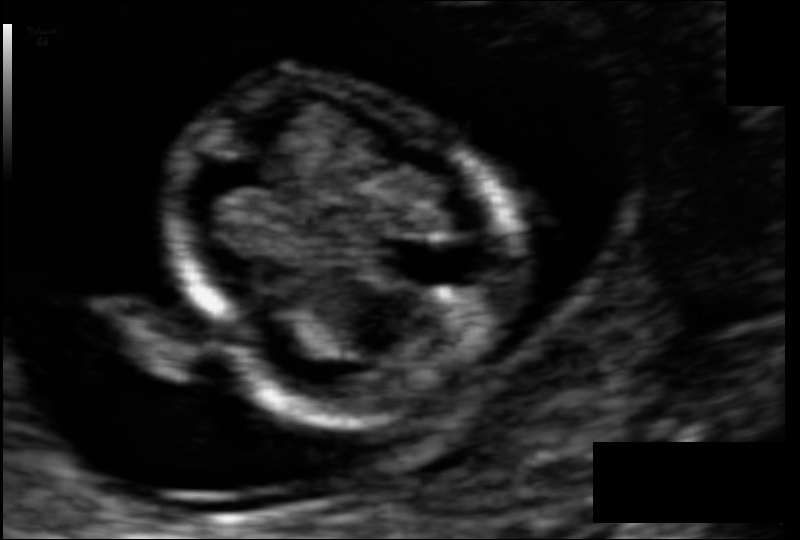
Fetal head ultrasound. Image width: 47.3 mm. Locate the fetal head and, if visible, the cavum septum pellucidum (CSP) and lateral ventricle (LV). Give bounding boxes as [x1,y1,x2,y2].

Head: [165,75,513,416]